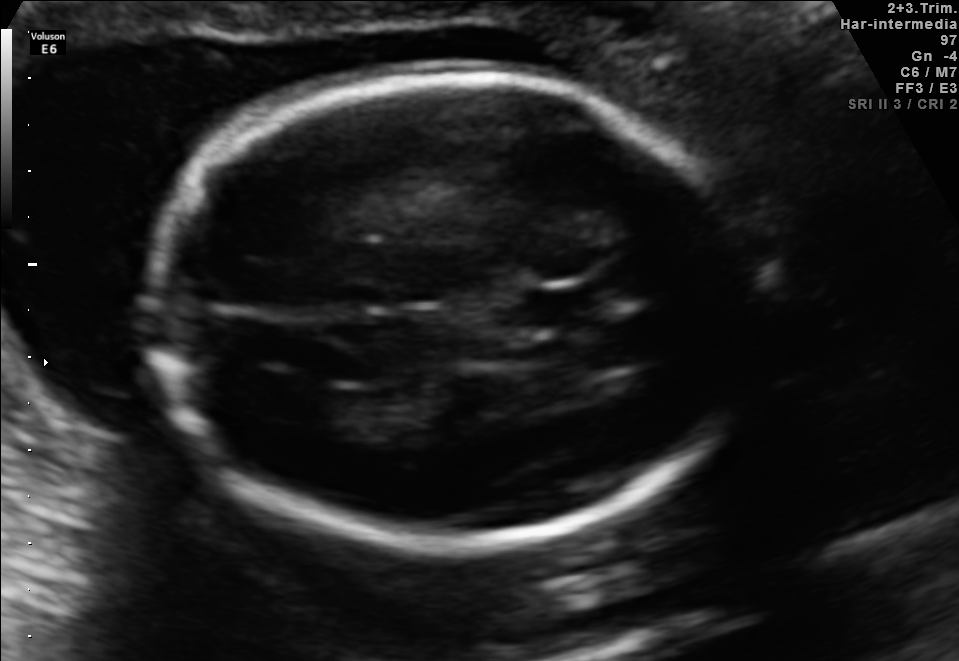
Fetal brain, trans-ventricular plane. Where is the fetal head?

Head bounding box: [135,68,776,553]